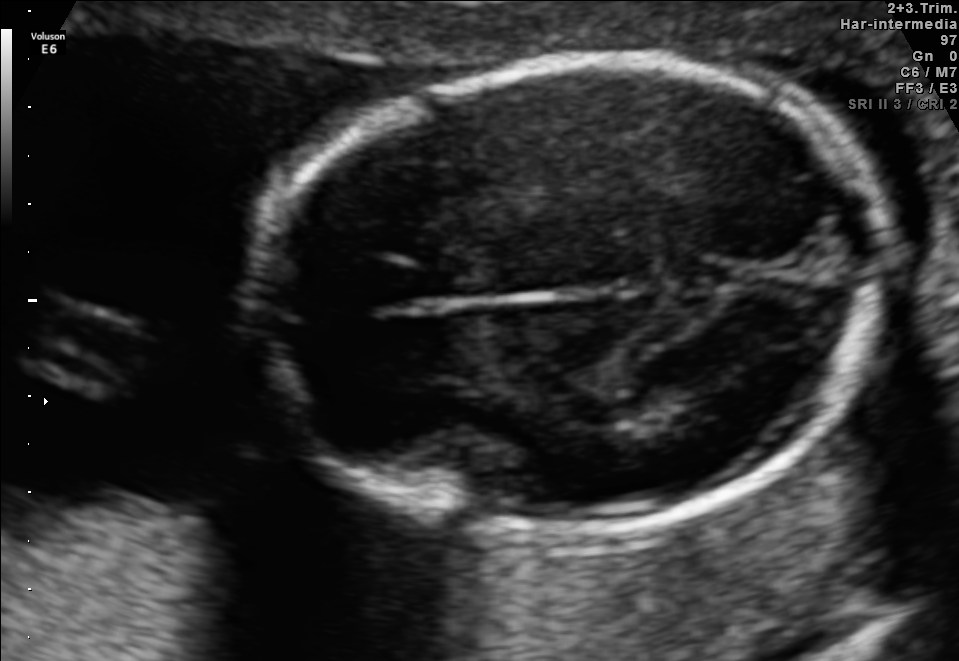
Fetal brain, trans-thalamic plane. Where is the fetal head?

Head bounding box: [256,57,893,536]